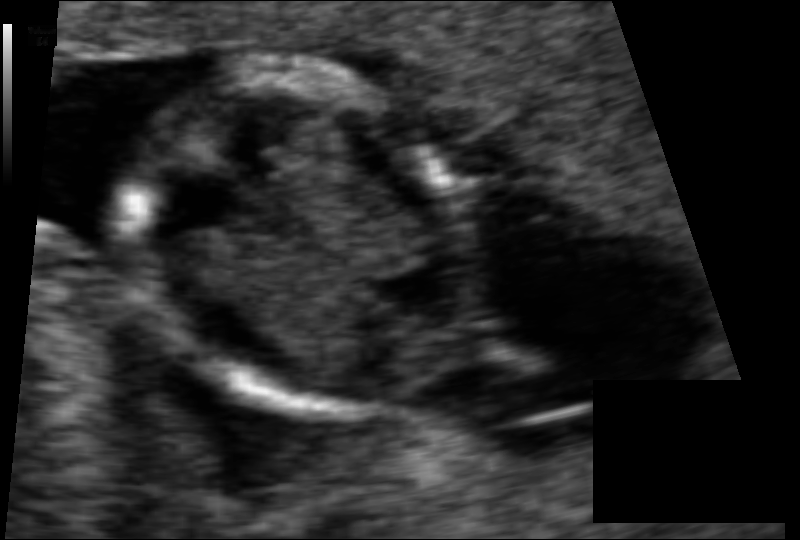
From this fetal ultrasound, estimate the head circumference (image width 52.2 mm).

Head circumference: 74.7 mm.